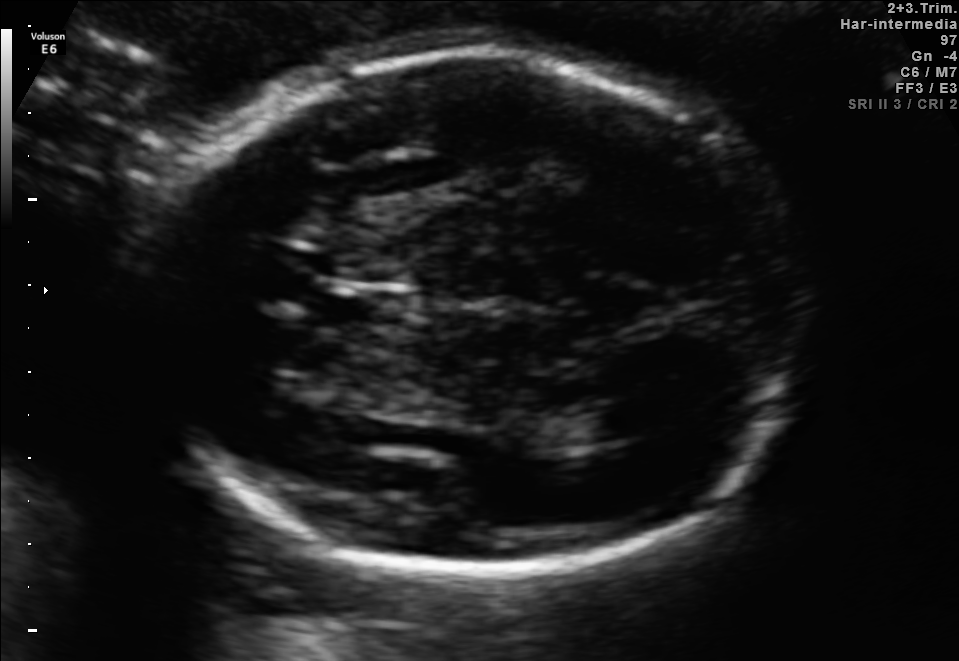
Fetal brain, trans-thalamic plane. Locate the cavum septum pellucidum.

CSP: [324,293,405,326]